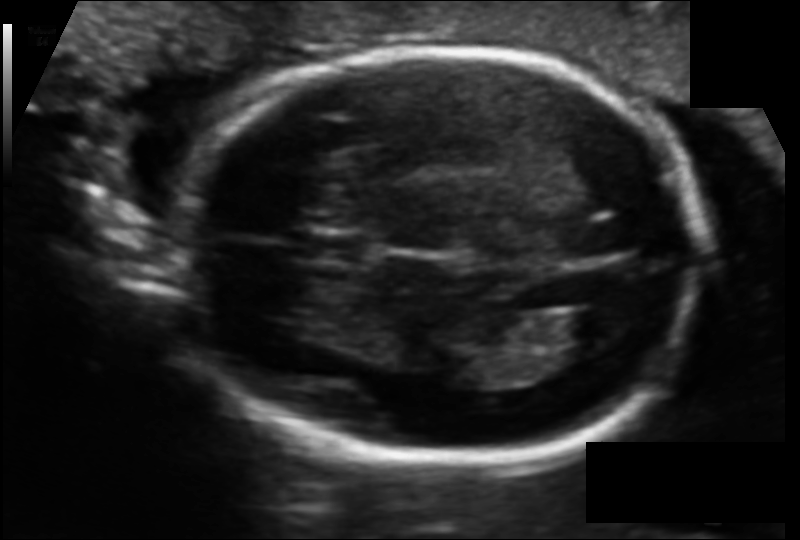
Fetal head ultrasound. Image width: 86.3 mm. Locate the cavum septum pellucidum.

CSP: [304,233,369,263]